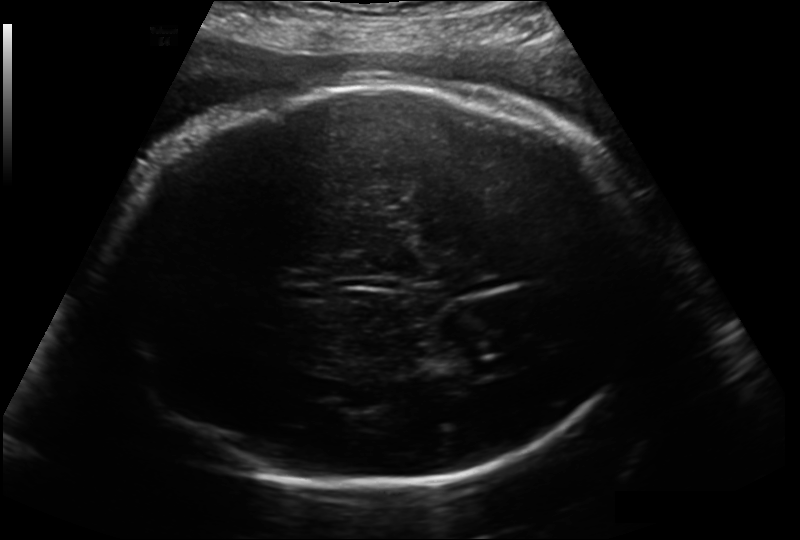
Measure the fetal head circumference shown in this ultrasound image. Image width: 171.3 mm.

Head circumference: 317.6 mm.